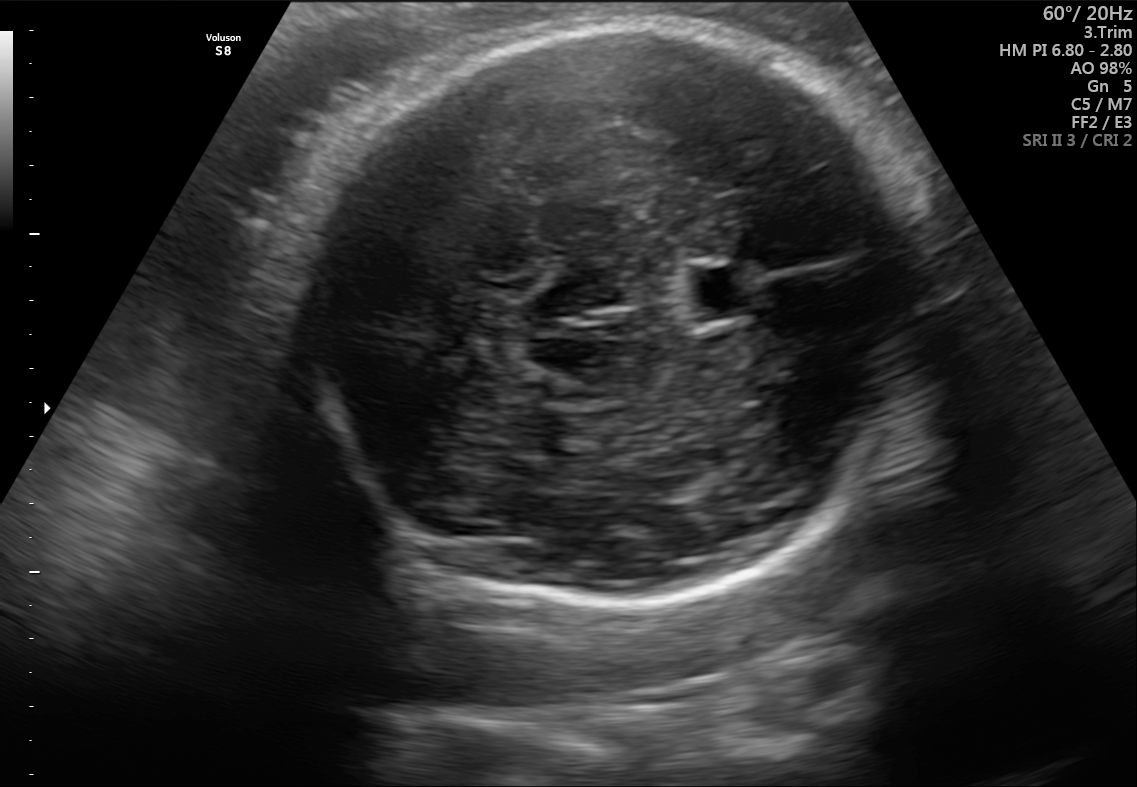
Fetal brain, trans-thalamic plane. Where is the fetal head?

Head bounding box: [294,29,933,608]